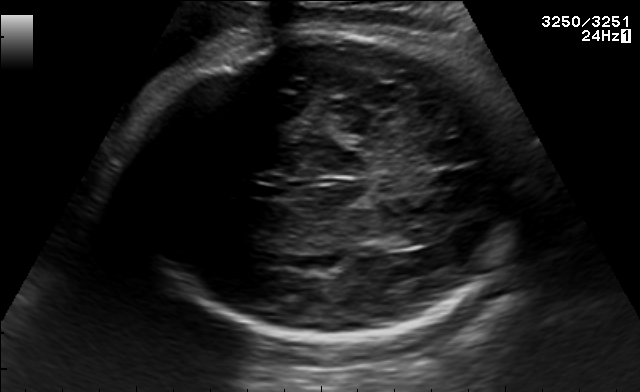
Identify the standard plane in this ultrasound image: fetal abdomen, fetal brain, fetal femur, fetal thorax, maternal cervix, or other. If it's fetal brain and one of the three standard brain planes (trans-thalamic, trans-cerebellum, trans-ventricular), name which.

Fetal brain (trans-thalamic plane)